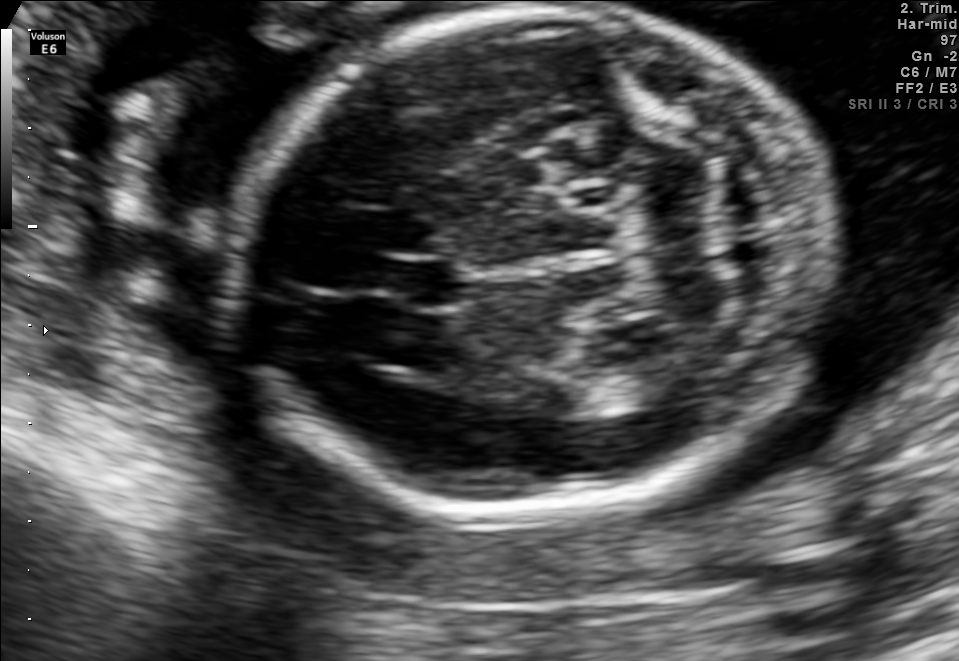
Fetal brain, trans-cerebellum plane. Give [x1,y1,x2,y2] bounding boxes for each visible structure among: fetal head, CSP, LV.

Head: [236,10,833,515]
CSP: [392,253,463,313]